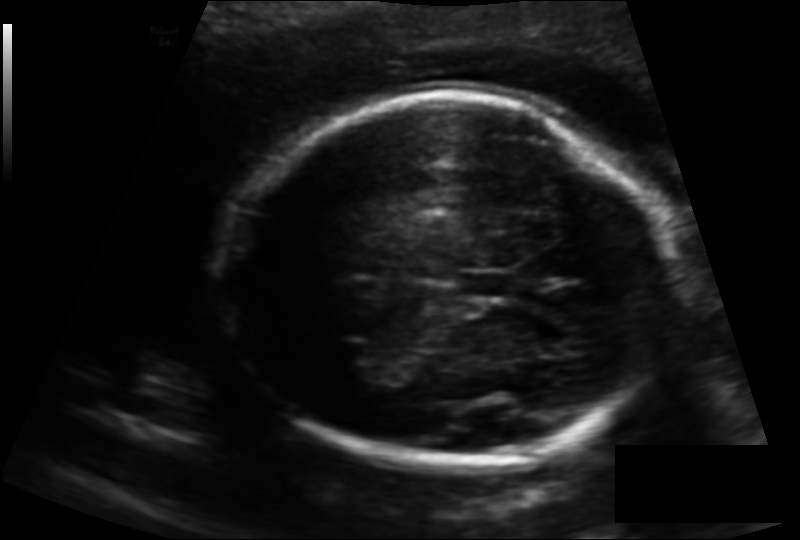
Fetal head ultrasound. Image width: 112.7 mm. Where is the cavum septum pellucidum?

CSP bounding box: [461,270,515,299]